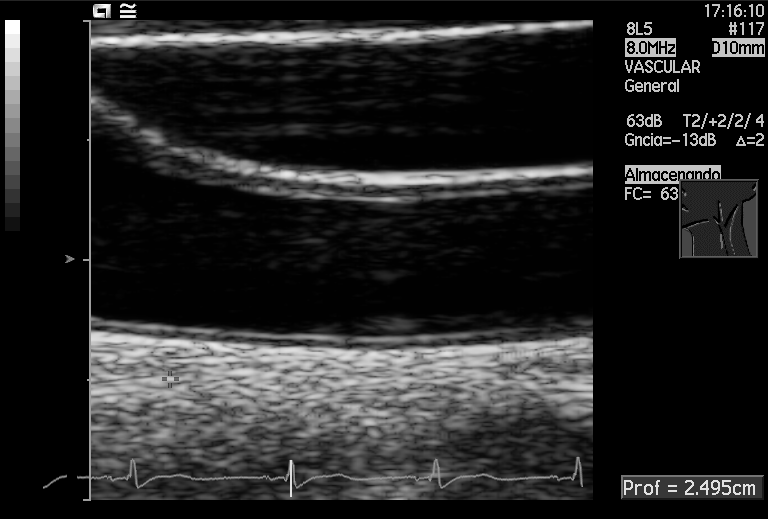
Which standard ultrasound plane is shown: fetal abdomen, fetal brain, fetal femur, fetal thorax, maternal cervix, or other? If it's fetal brain and one of the three standard brain planes (trans-thalamic, trans-cerebellum, trans-ventricular), name which.

Other